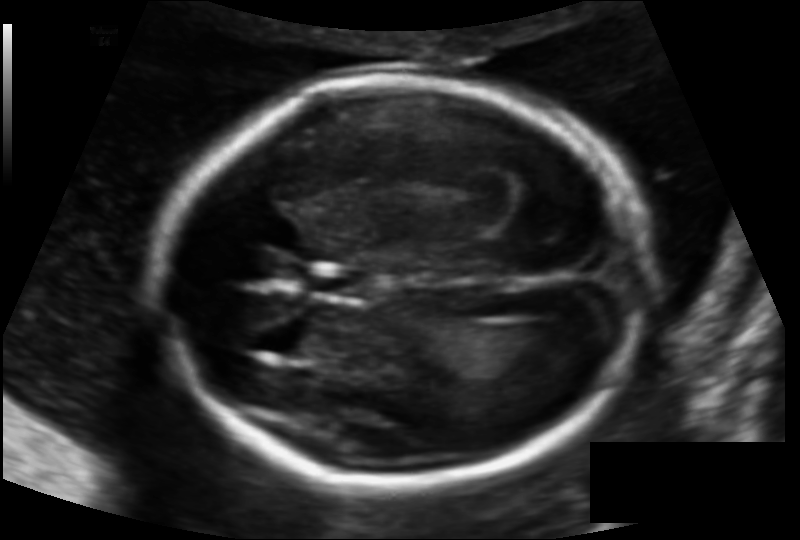
Fetal head ultrasound. Image width: 97.8 mm. Where is the fetal head?

Head bounding box: [155,83,645,484]